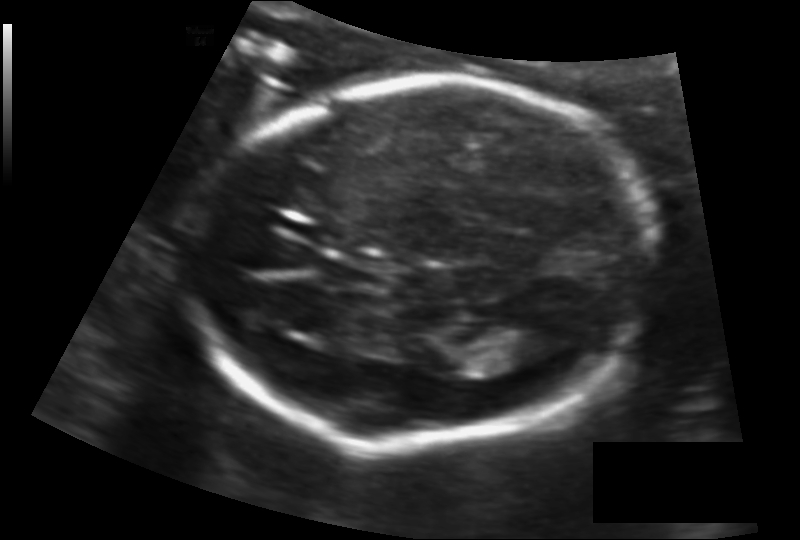
In this fetal head ultrasound, give bounding boxes for the head outline, cavum septum pellucidum (CSP), and lateral ventricle (LV), where visible. Image width: 100.0 mm.

Head: [188,83,654,446]